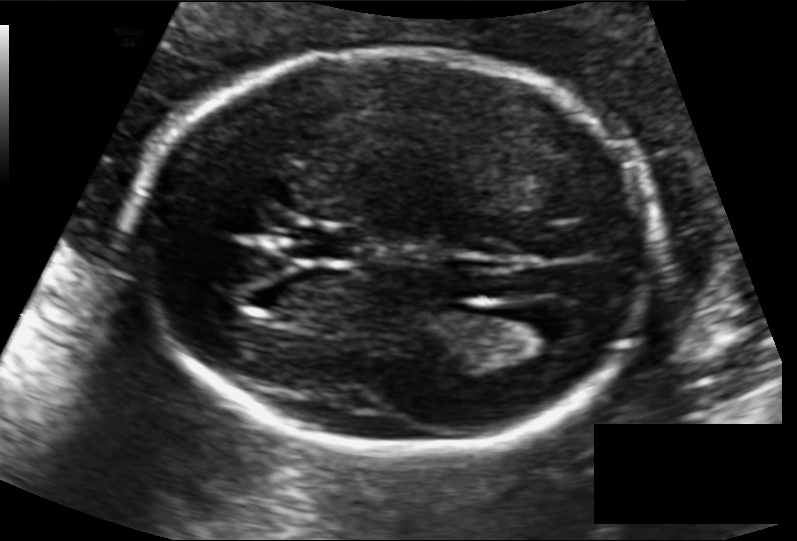
In this fetal head ultrasound, give bounding boxes for the head outline, cavum septum pellucidum (CSP), and lateral ventricle (LV), where visible. Image width: 94.0 mm.

Head: [124,49,653,458]
CSP: [289,226,356,260]
Lateral ventricle: [489,294,584,367]